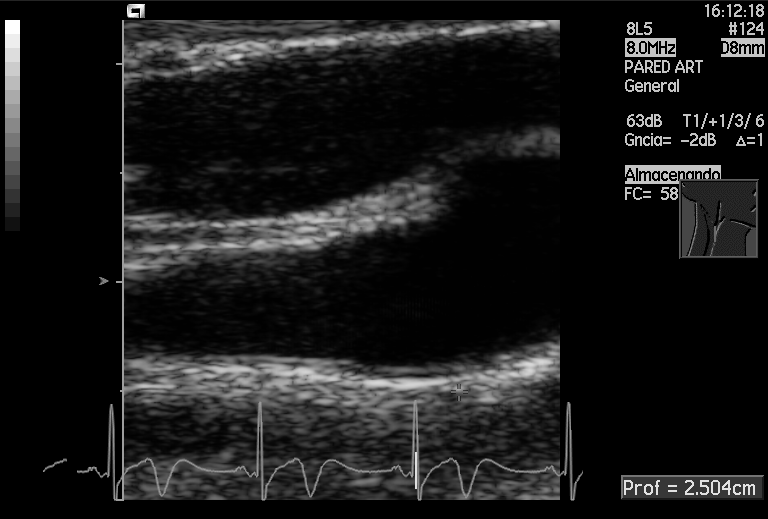
Which standard ultrasound plane is shown: fetal abdomen, fetal brain, fetal femur, fetal thorax, maternal cervix, or other? If it's fetal brain and one of the three standard brain planes (trans-thalamic, trans-cerebellum, trans-ventricular), name which.

Other